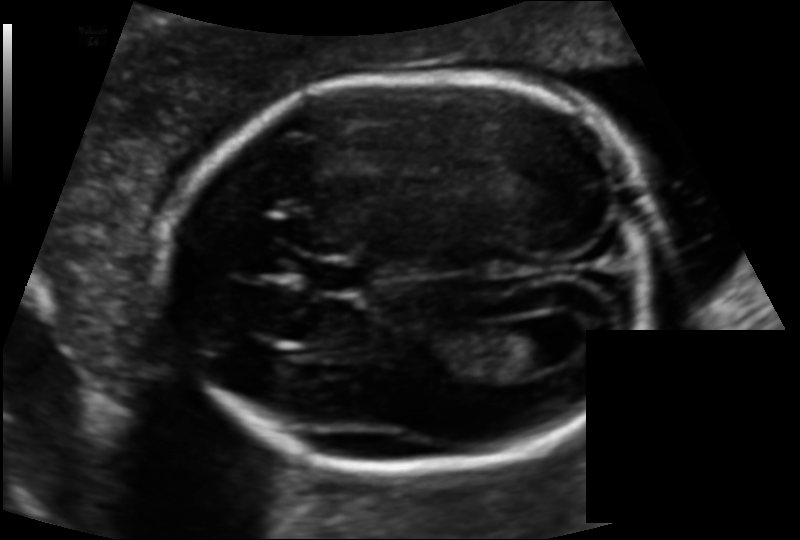
In this fetal head ultrasound, give the bounding box of the cavum septum pellucidum. Image width: 95.5 mm.

[305,255,371,295]